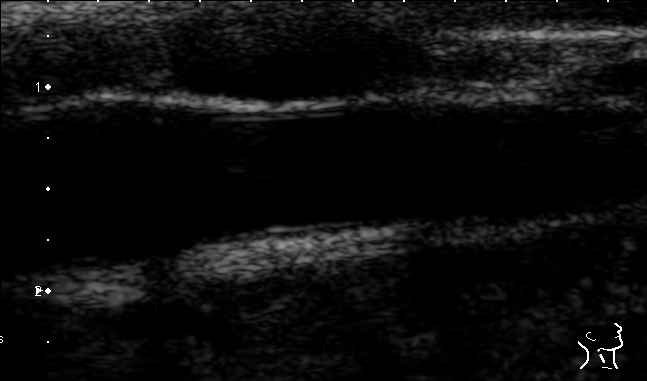
Which standard ultrasound plane is shown: fetal abdomen, fetal brain, fetal femur, fetal thorax, maternal cervix, or other? If it's fetal brain and one of the three standard brain planes (trans-thalamic, trans-cerebellum, trans-ventricular), name which.

Other